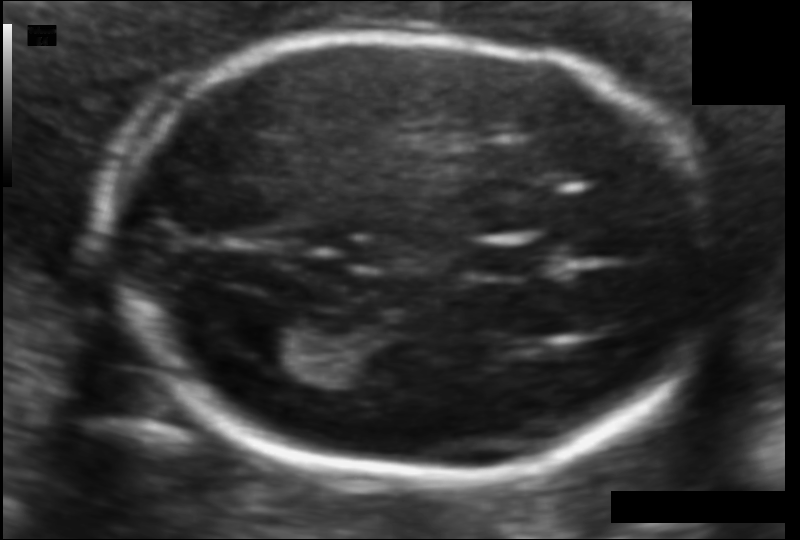
Measure the fetal head circumference shown in this ultrasound image. Image width: 75.5 mm.

Head circumference: 163.1 mm.